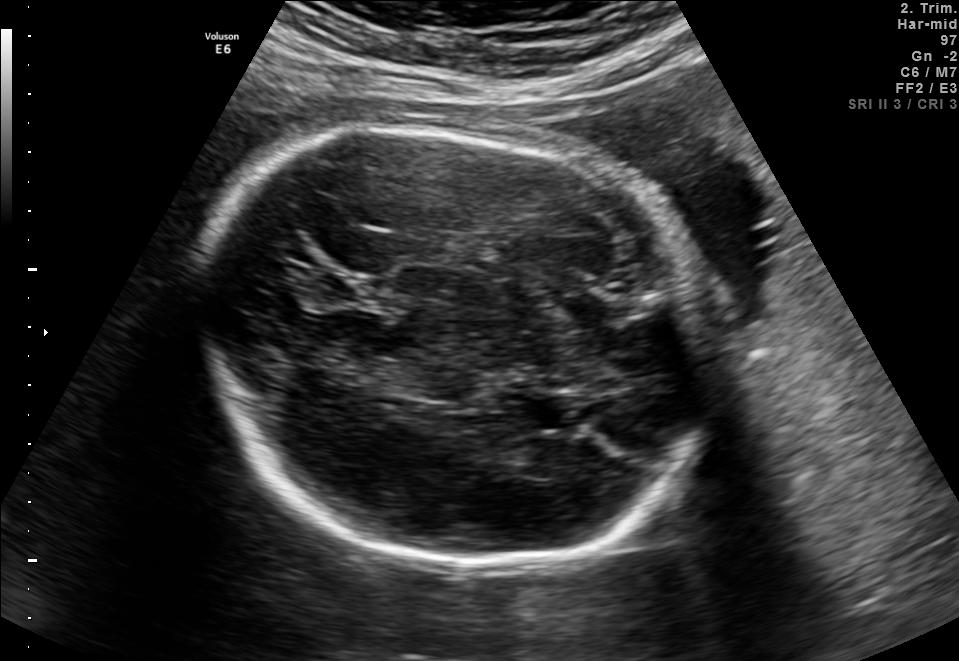
In this fetal brain, trans-thalamic plane, give bounding boxes for the head outline, cavum septum pellucidum (CSP), and lateral ventricle (LV), where visible.

Head: [201,121,704,570]